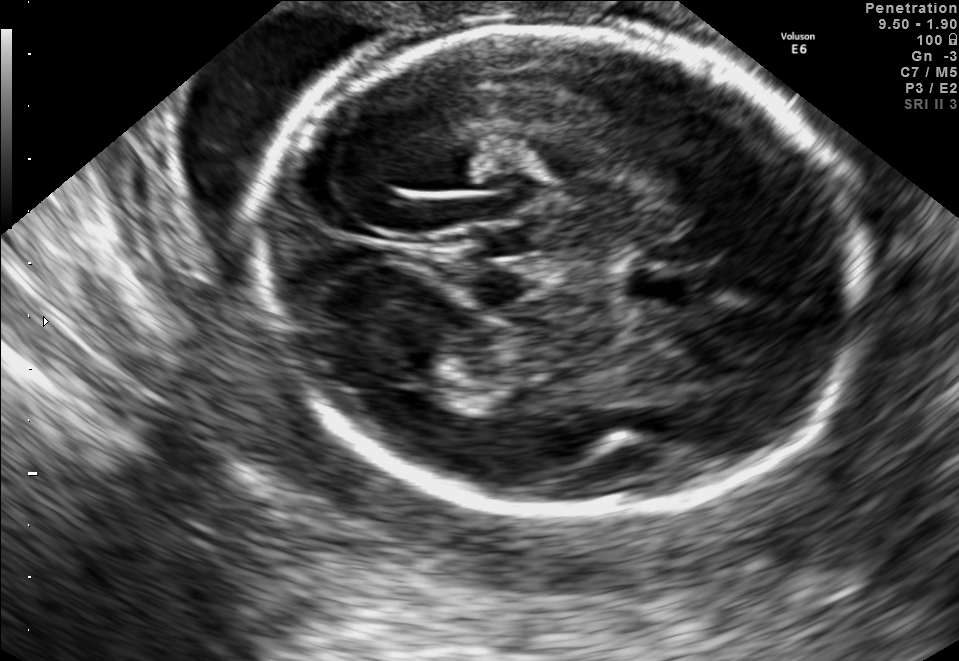
Identify the standard plane in this ultrasound image: fetal abdomen, fetal brain, fetal femur, fetal thorax, maternal cervix, or other. If it's fetal brain and one of the three standard brain planes (trans-thalamic, trans-cerebellum, trans-ventricular), name which.

Fetal brain (trans-thalamic plane)